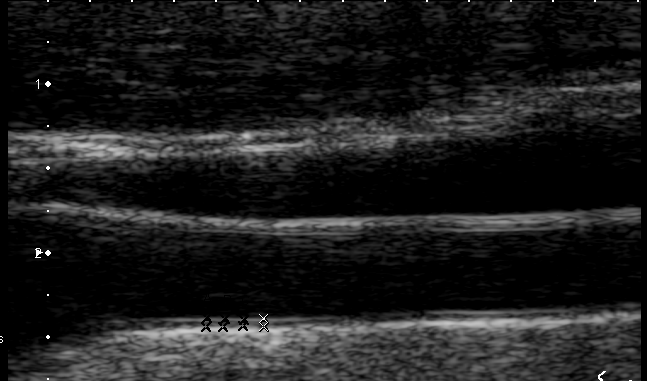
Classify this ultrasound image as one of these — fetal abdomen, fetal brain, fetal femur, fetal thorax, maternal cervix, or other. If it's fetal brain and one of the three standard brain planes (trans-thalamic, trans-cerebellum, trans-ventricular), name which.

Other